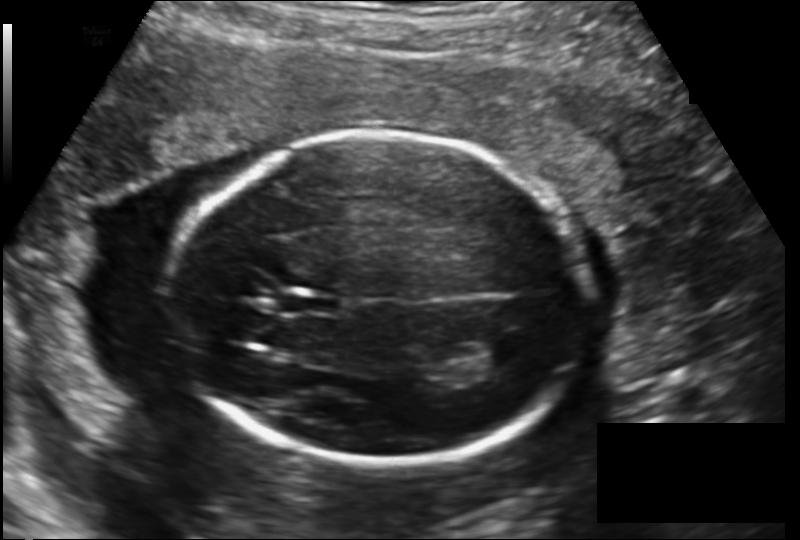
Fetal head ultrasound. Image width: 130.6 mm. Locate the fetal head.

Head: [167,133,593,464]